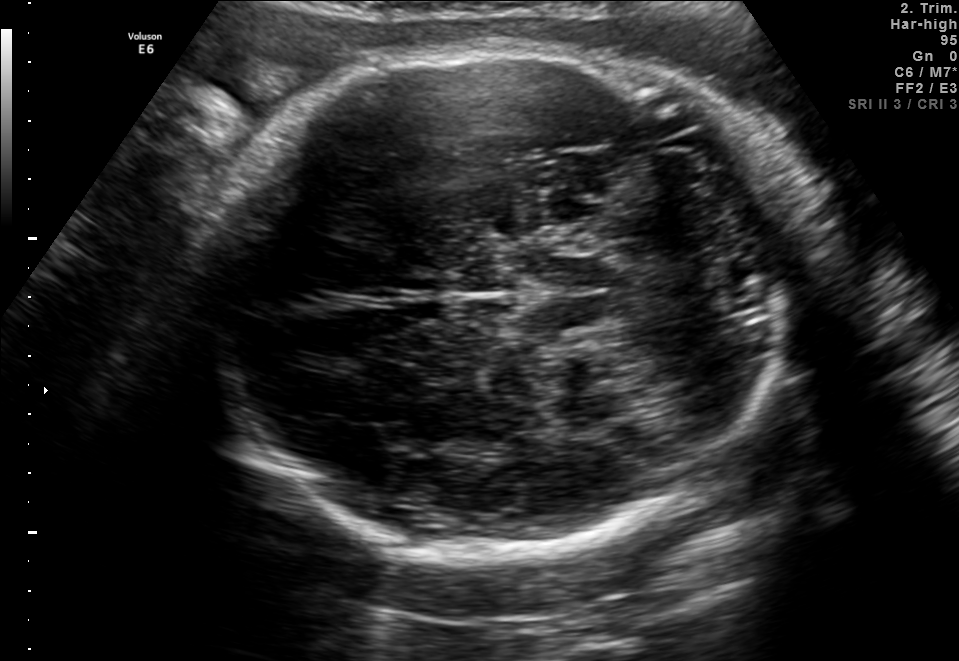
In this fetal brain, trans-thalamic plane, give the bounding box of the fetal head.

[204,50,785,555]